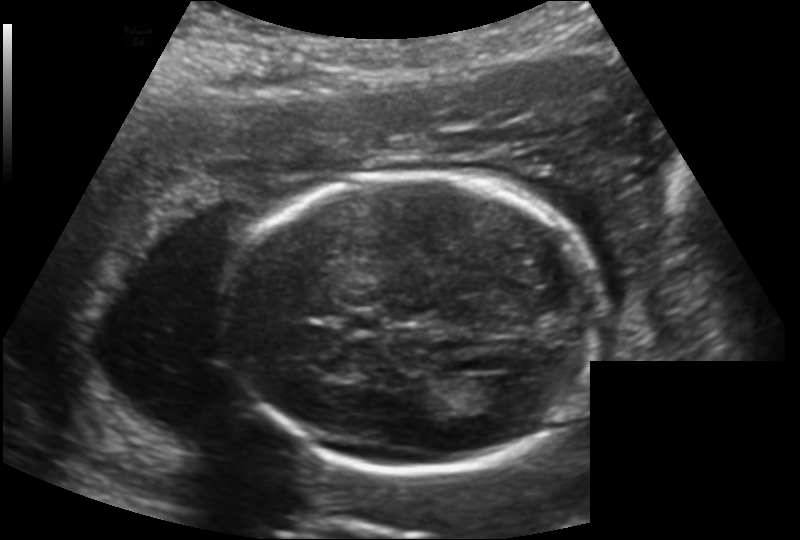
Fetal head ultrasound. Image width: 135.0 mm. Give [x1,y1,x2,y2] bounding boxes for each visible structure among: fetal head, CSP, LV.

Head: [229,175,599,471]
CSP: [341,311,383,333]
Lateral ventricle: [467,377,524,415]